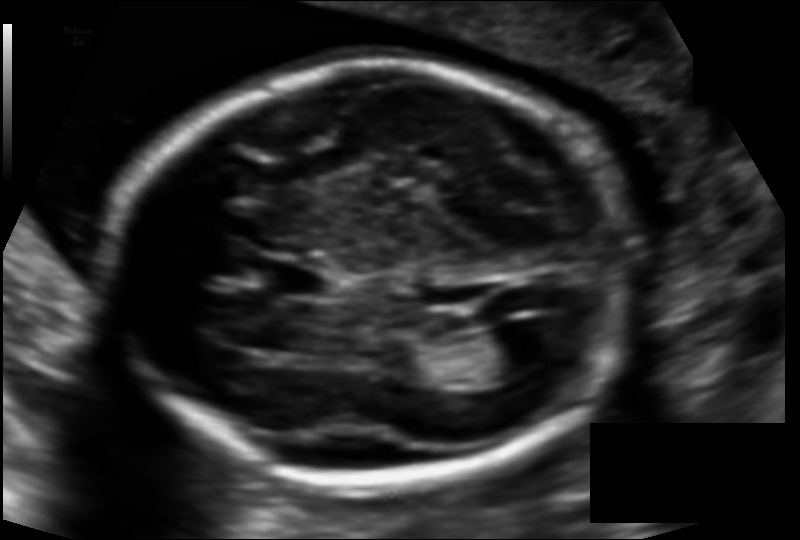
Estimate the fetal head circumference from this 2D ultrasound.

Head circumference: 184.4 mm (image width 96.7 mm).